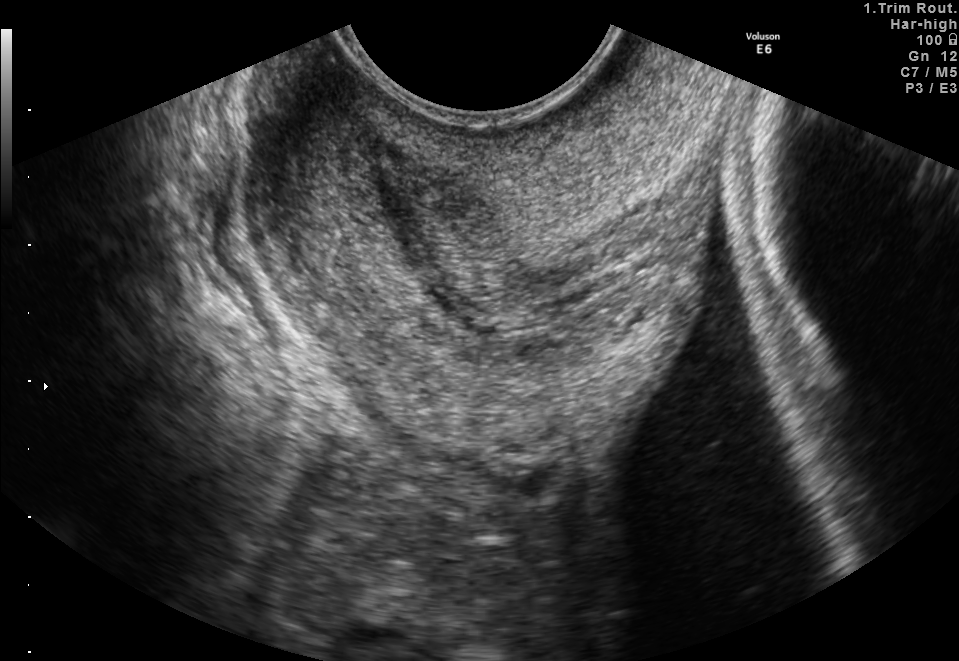
Which standard ultrasound plane is shown: fetal abdomen, fetal brain, fetal femur, fetal thorax, maternal cervix, or other? If it's fetal brain and one of the three standard brain planes (trans-thalamic, trans-cerebellum, trans-ventricular), name which.

Maternal cervix